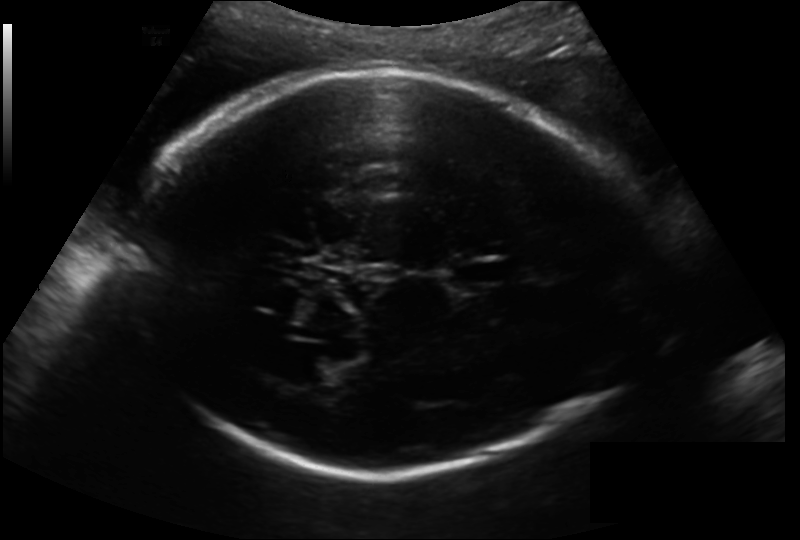
Measure the fetal head circumference shown in this ultrasound image. Image width: 154.5 mm.

Head circumference: 280.6 mm.